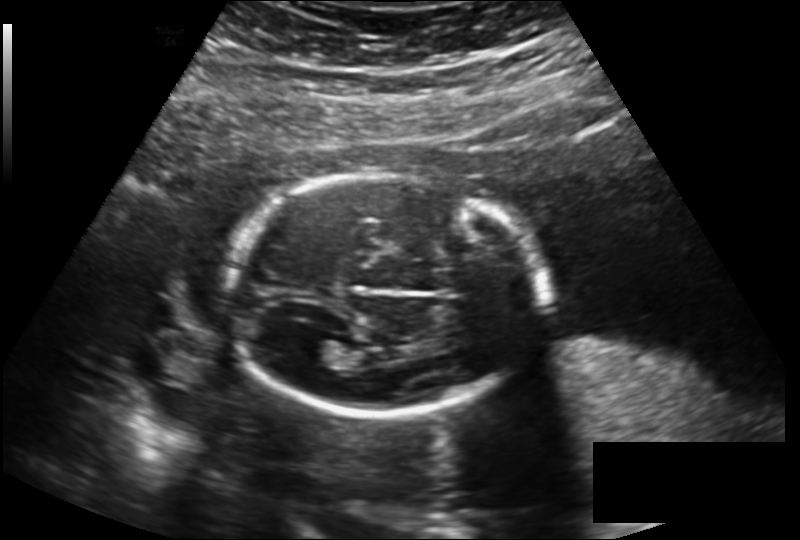
Fetal head ultrasound. Image width: 150.8 mm. Give [x1,y1,x2,y2] bounding boxes for each visible structure among: fetal head, CSP, LV.

Head: [224,173,546,413]
Lateral ventricle: [295,335,340,367]